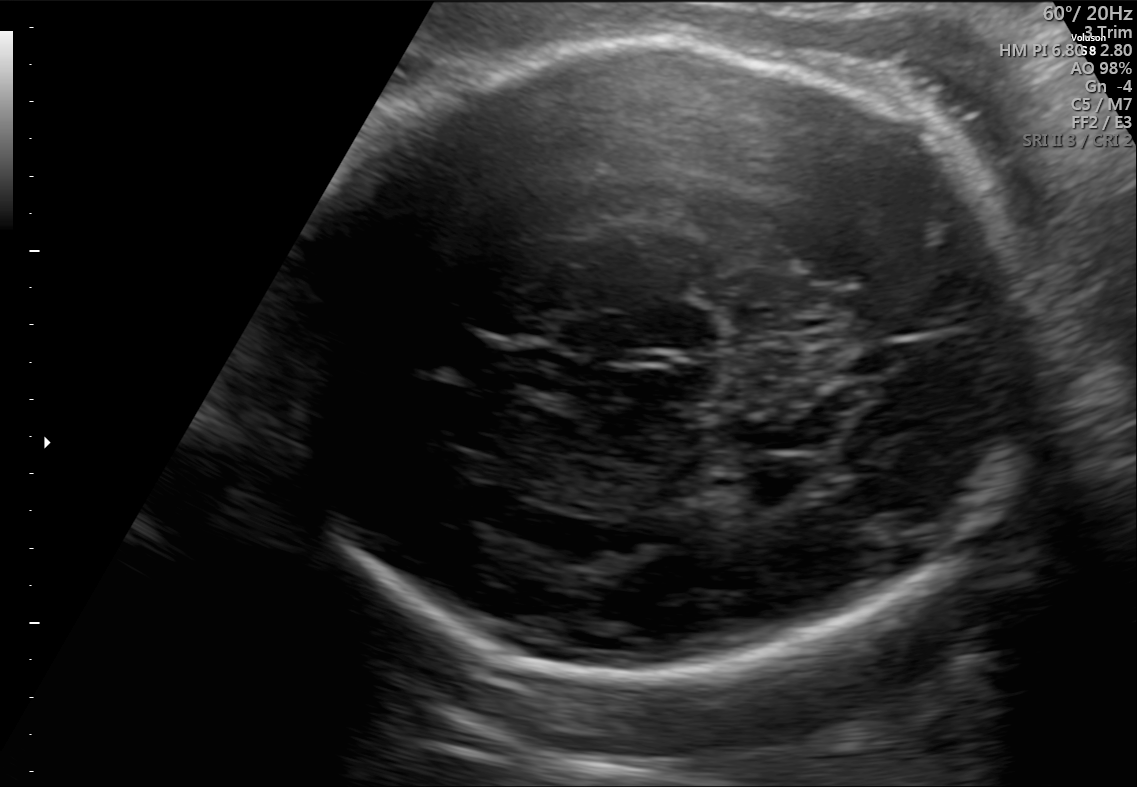
In this fetal brain, trans-thalamic plane, give the bounding box of the fetal head.

[270,39,1030,676]